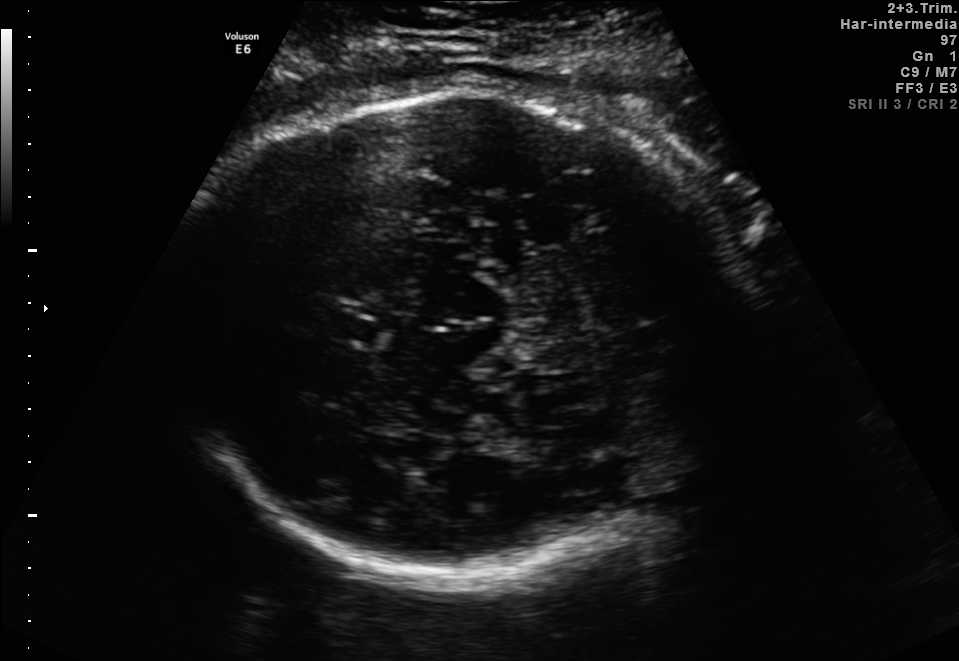
In this fetal brain, trans-thalamic plane, give the bounding box of the cavum septum pellucidum.

[329,313,378,344]